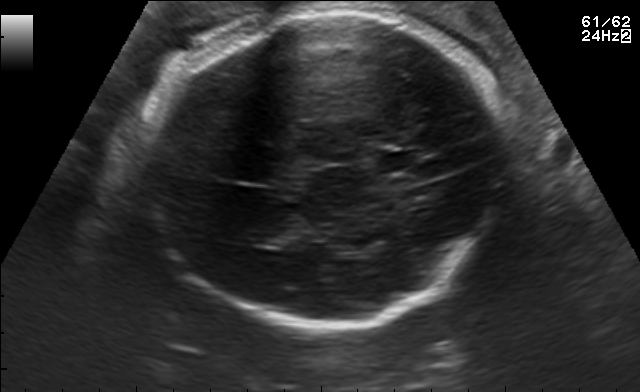
Fetal brain, trans-thalamic plane. Give [x1,y1,x2,y2] bounding boxes for each visible structure among: fetal head, CSP, LV.

Head: [137,12,505,326]
CSP: [375,149,417,174]